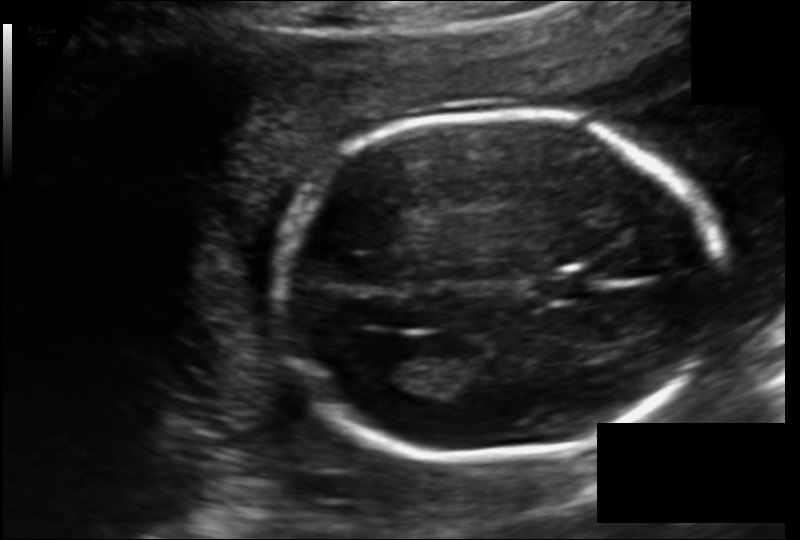
In this fetal head ultrasound, give the bounding box of the cavum septum pellucidum. Image width: 107.8 mm.

[534,268,592,307]